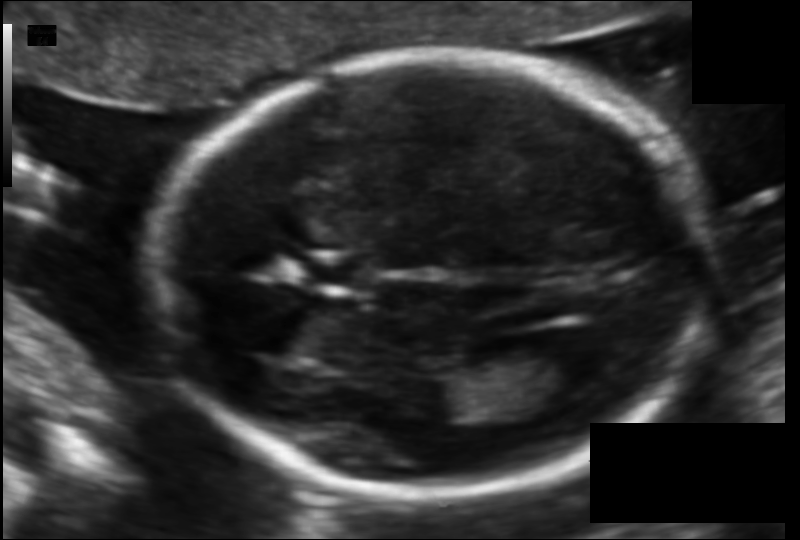
What is the fetal head circumference? Image width is 83.8 mm.

171.0 mm